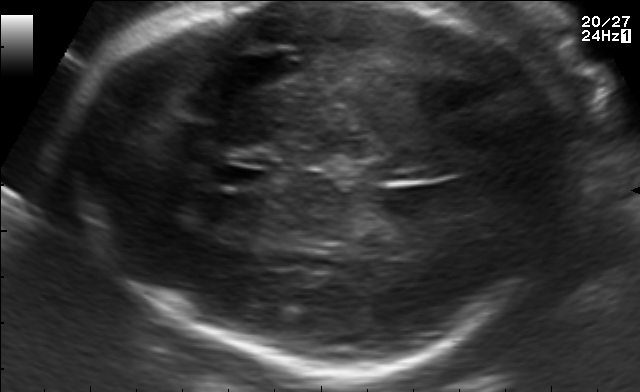
Fetal brain, trans-thalamic plane. Locate the cavum septum pellucidum.

CSP: [215,164,267,190]